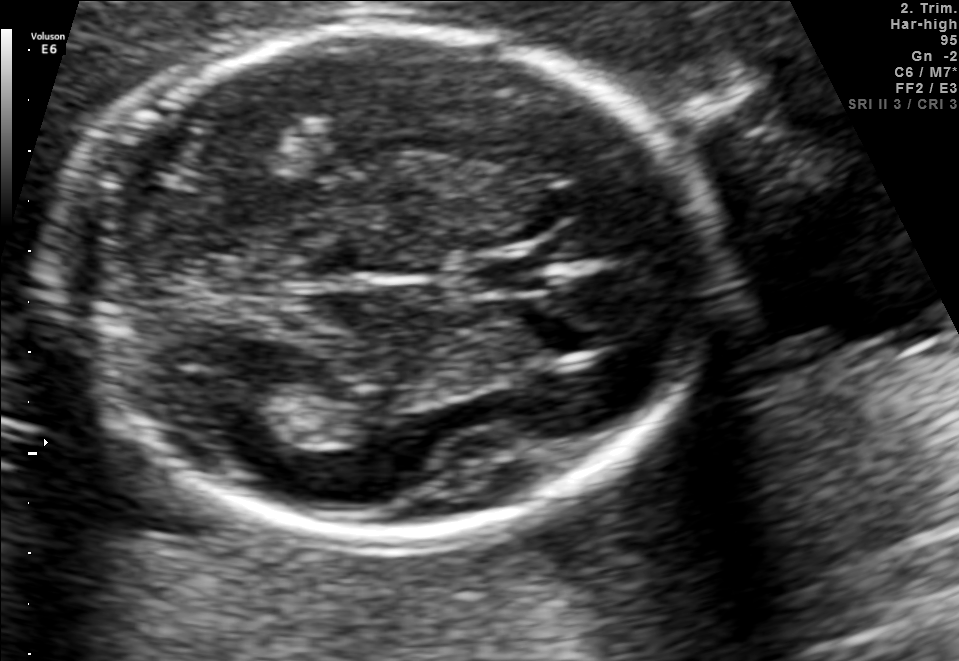
Fetal brain, trans-thalamic plane. Give [x1,y1,x2,y2] bounding boxes for each visible structure among: fetal head, CSP, LV.

Head: [59,23,708,540]
CSP: [464,254,550,295]
Lateral ventricle: [217,384,319,447]